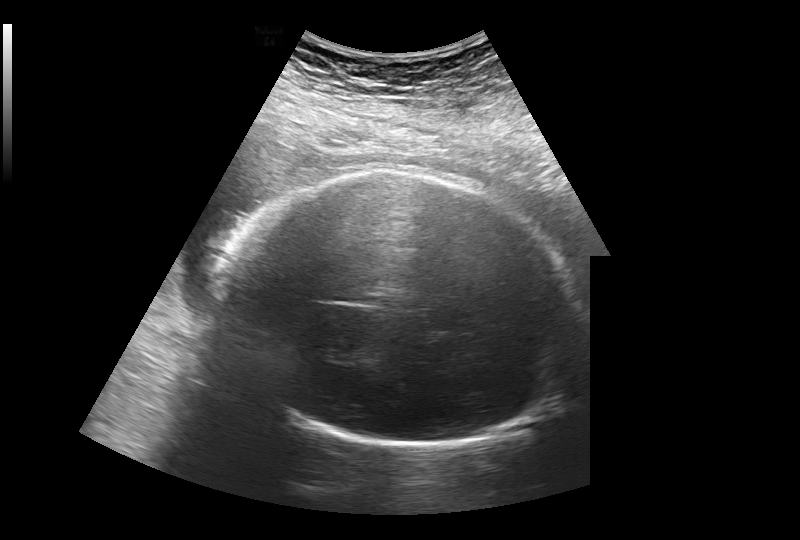
Fetal head ultrasound. Image width: 246.2 mm. Locate the fetal head and, if visible, the cavum septum pellucidum (CSP) and lateral ventricle (LV). Give bounding boxes as [x1,y1,x2,y2].

Head: [221,172,577,447]